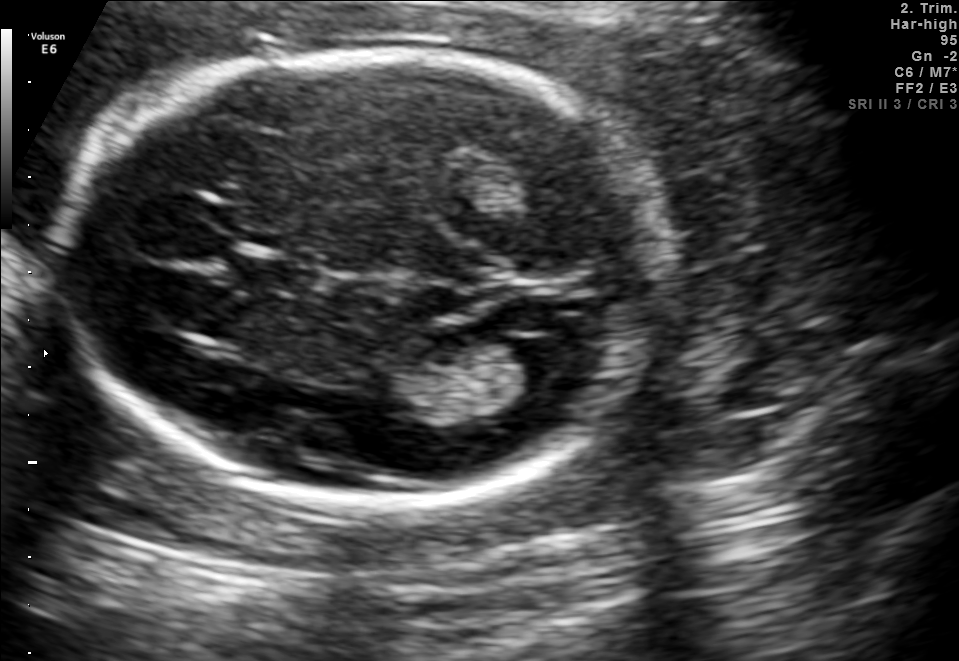
Fetal brain, trans-ventricular plane. Locate the lateral ventricle.

Lateral ventricle: [508,336,585,383]